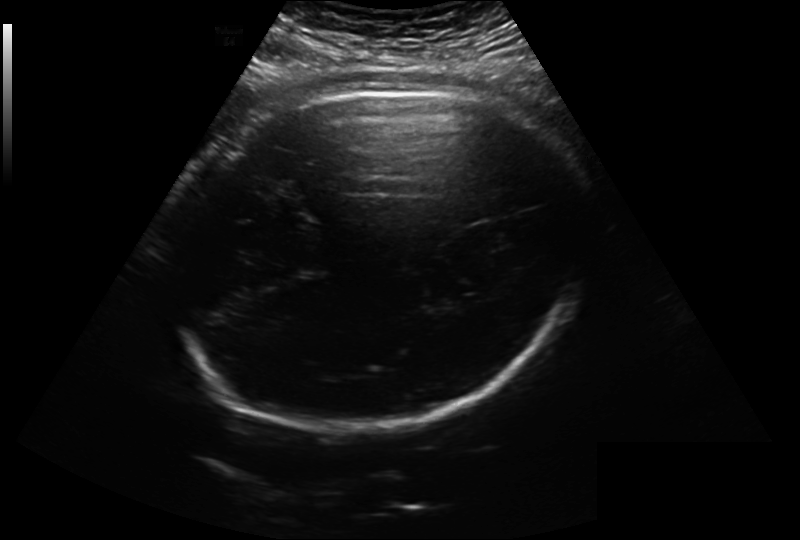
In this fetal head ultrasound, give bounding boxes for the head outline, cavum septum pellucidum (CSP), and lateral ventricle (LV), where visible. Image width: 223.6 mm.

Head: [164,91,595,426]